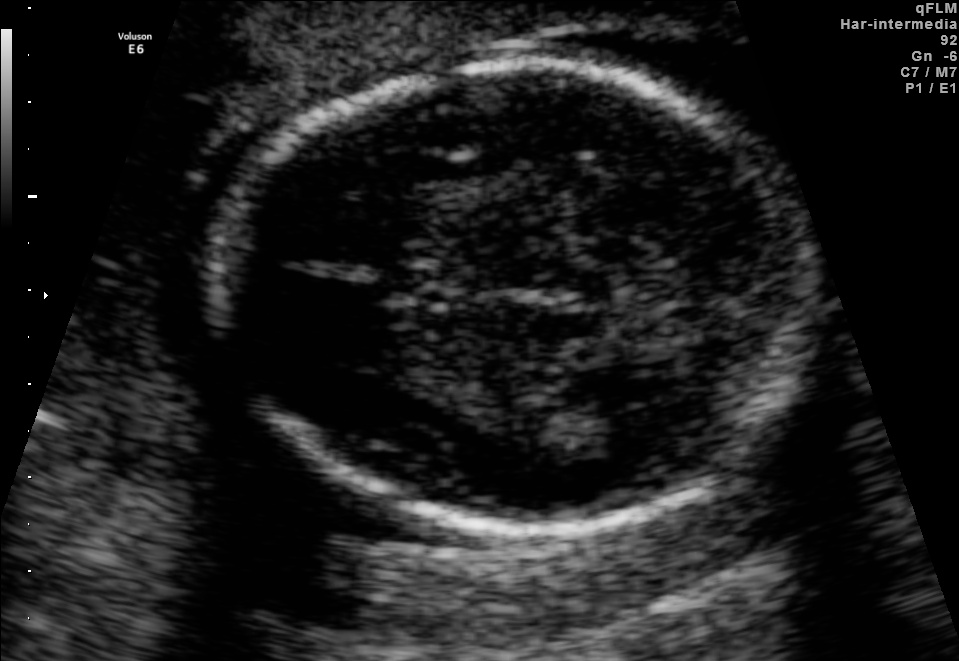
Fetal brain, trans-thalamic plane. Locate the fetal head and, if visible, the cavum septum pellucidum (CSP) and lateral ventricle (LV). Give bounding boxes as [x1,y1,x2,y2].

Head: [219,62,816,525]